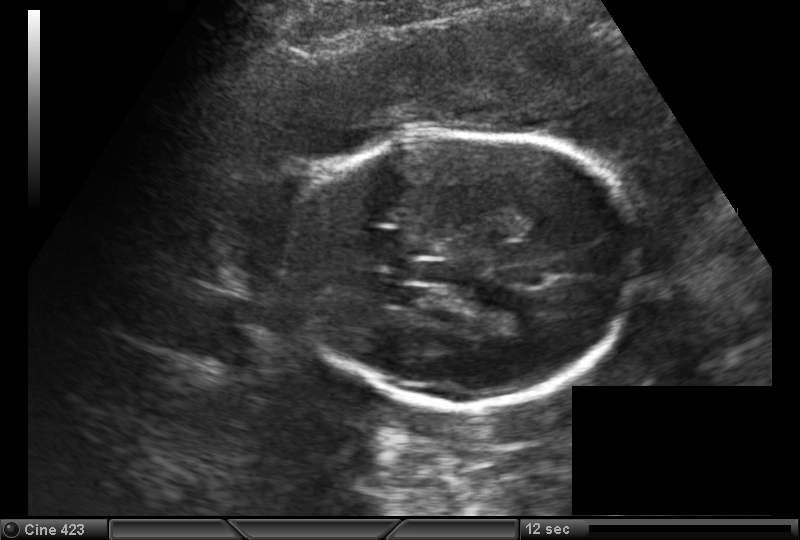
Estimate the fetal head circumference from this 2D ultrasound.

Head circumference: 177.0 mm (image width 138.2 mm).